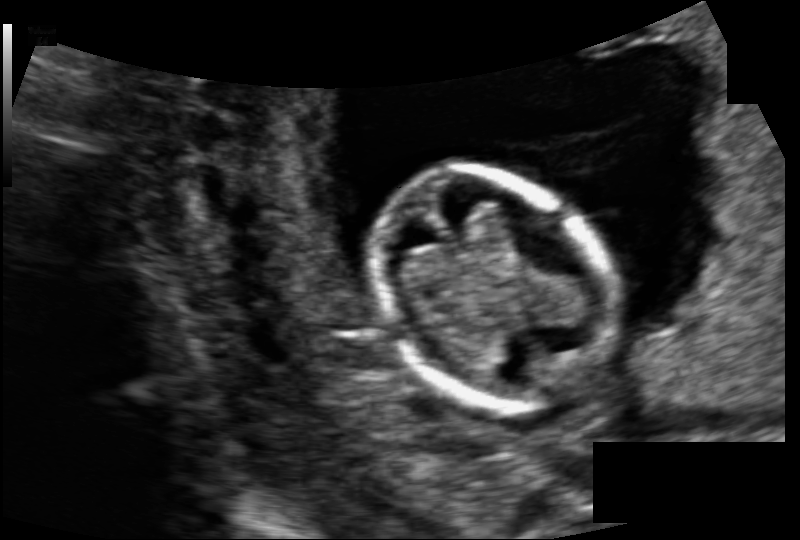
What is the fetal head circumference? Image width is 83.3 mm.

82.0 mm